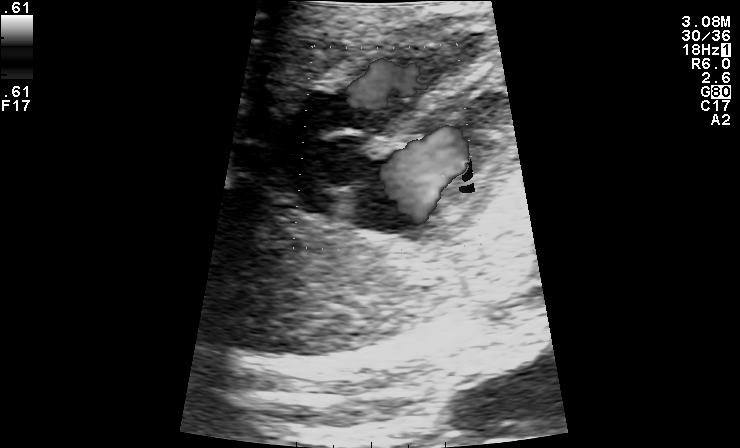
This is a 2D ultrasound frame. Does it show fetal abdomen, fetal brain, fetal femur, fetal thorax, maternal cervix, or other? If it's fetal brain and one of the three standard brain planes (trans-thalamic, trans-cerebellum, trans-ventricular), name which.

Other